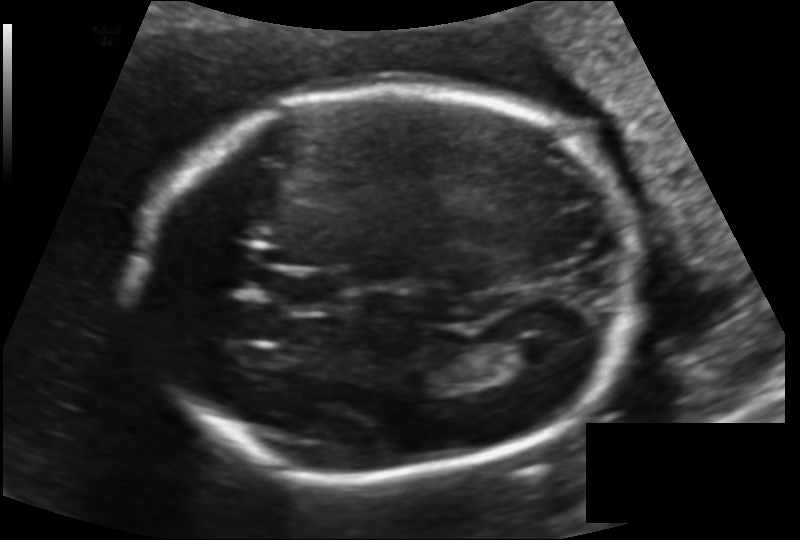
Fetal head ultrasound. Image width: 115.0 mm. Locate the fetal head.

Head: [142,88,642,473]